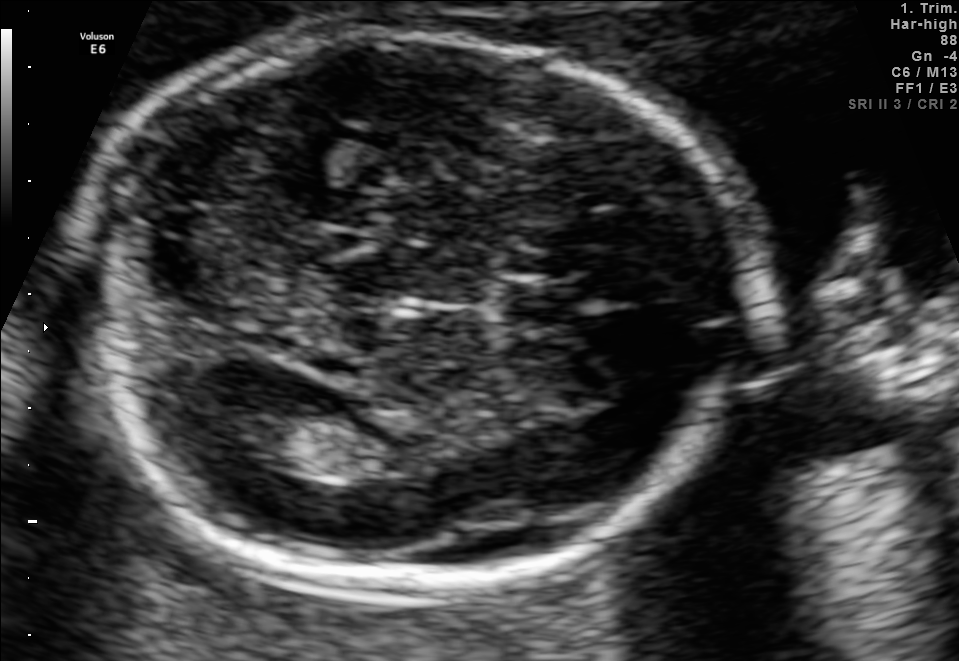
Fetal brain, trans-ventricular plane. Locate the fetal head.

Head: [63,25,766,604]